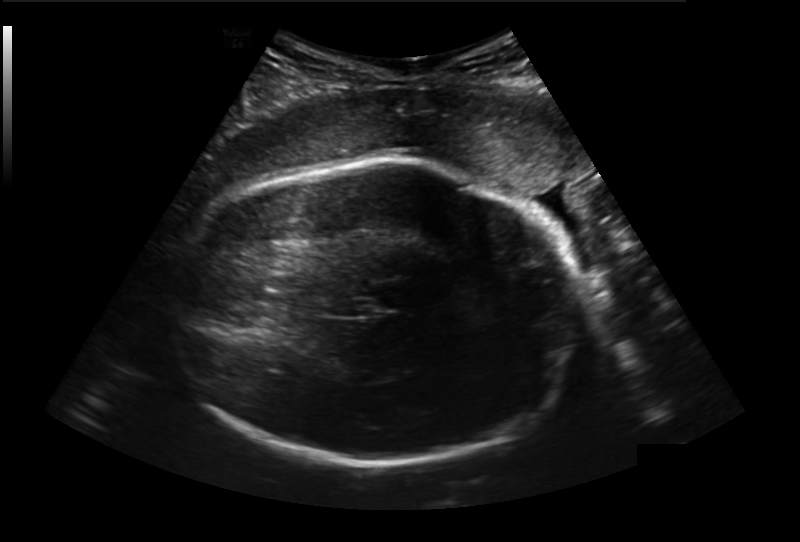
Fetal head ultrasound. Image width: 188.7 mm. Give [x1,y1,x2,y2] bounding boxes for each visible structure among: fetal head, CSP, LV.

Head: [165,158,581,464]